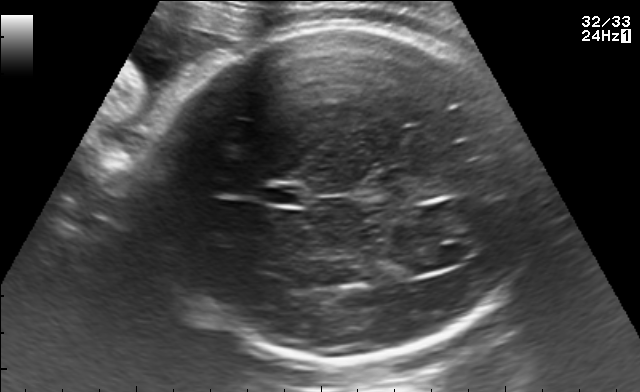
In this fetal brain, trans-ventricular plane, give the bounding box of the lateral ventricle.

[408,245,459,276]